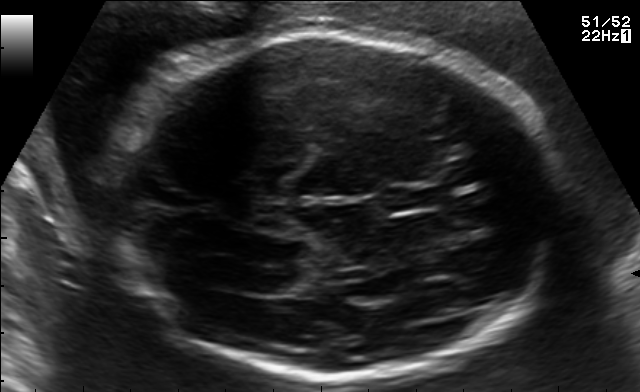
Fetal brain, trans-ventricular plane. Where is the cavum septum pellucidum?

CSP bounding box: [384,186,437,214]